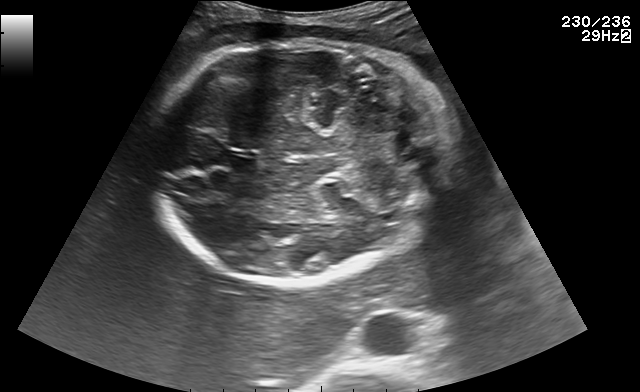
Fetal brain, trans-cerebellum plane. Where is the cavum septum pellucidum?

CSP bounding box: [222,153,258,174]